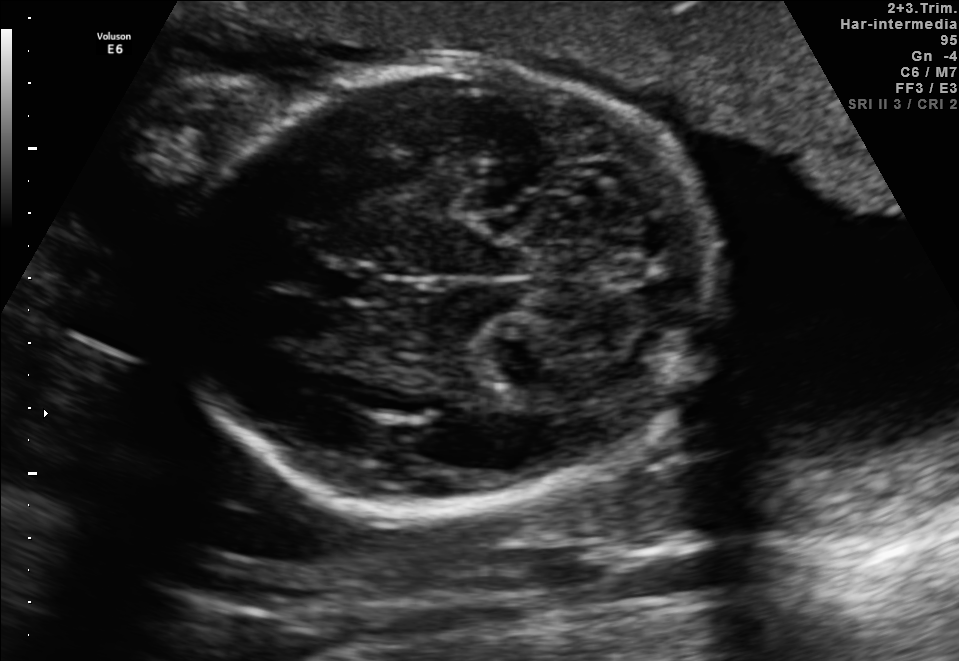
In this fetal brain, trans-cerebellum plane, give bounding boxes for the head outline, cavum septum pellucidum (CSP), and lateral ventricle (LV), where visible.

Head: [176,67,721,508]
CSP: [319,262,382,305]